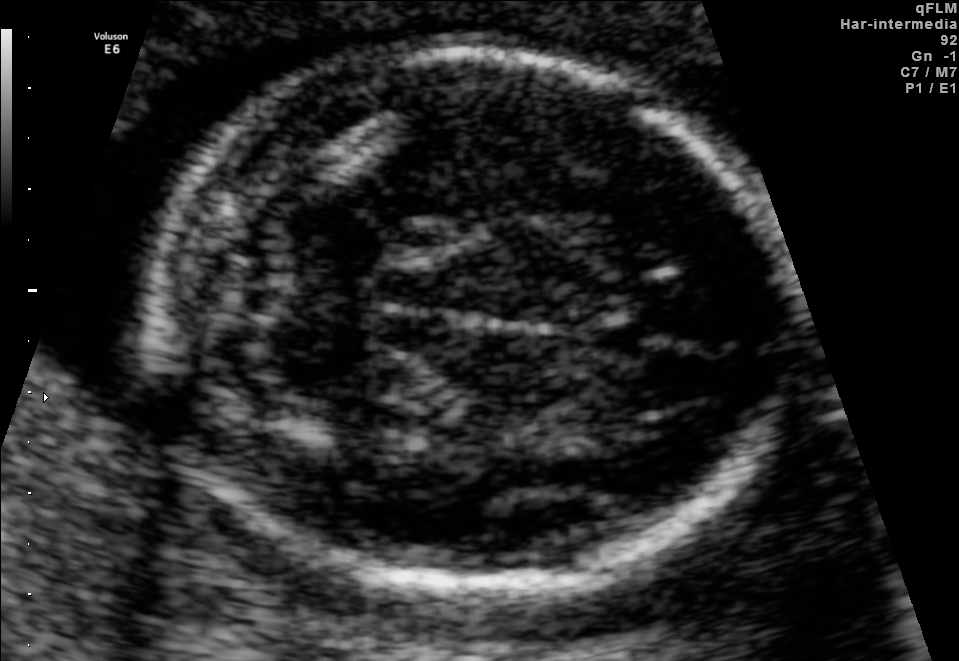
Fetal brain, trans-cerebellum plane. Where is the fetal head?

Head bounding box: [154,47,799,600]